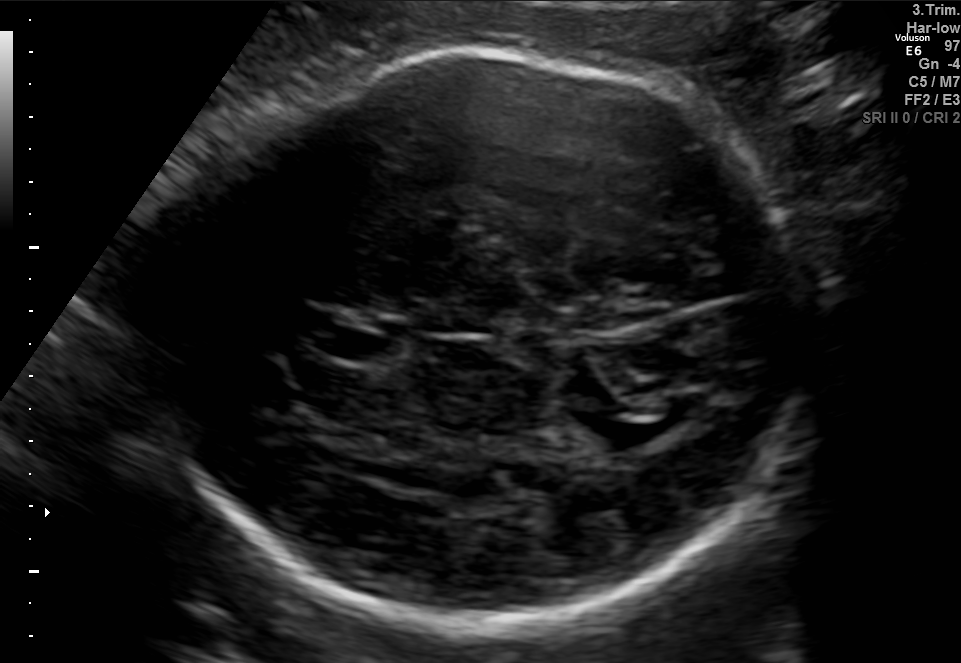
Fetal brain, trans-thalamic plane. Where is the cavum septum pellucidum?

CSP bounding box: [314,320,389,368]